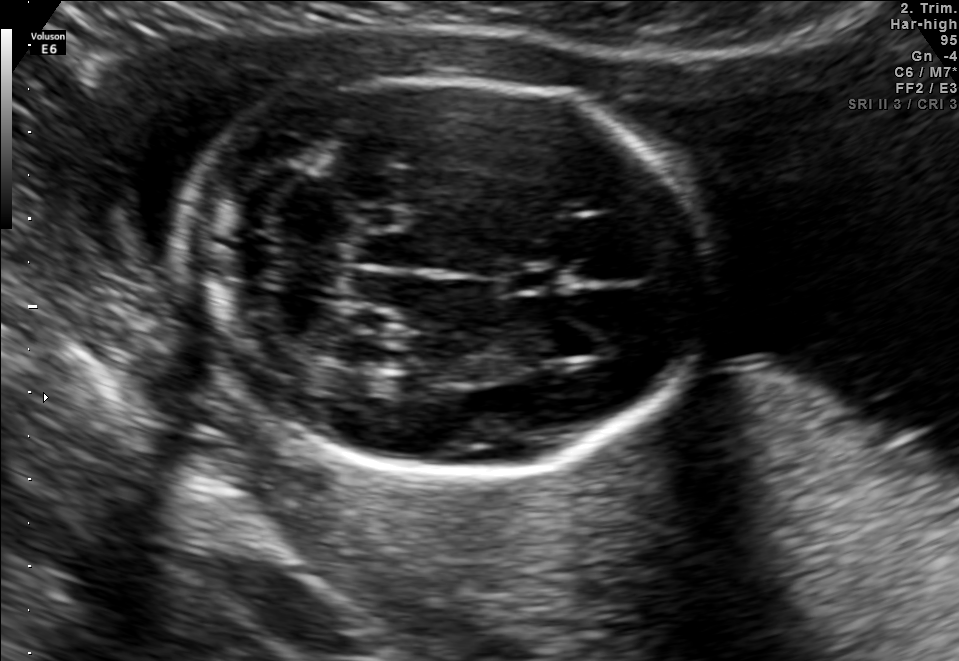
Fetal brain, trans-cerebellum plane. Where is the fetal head?

Head bounding box: [184,78,711,477]